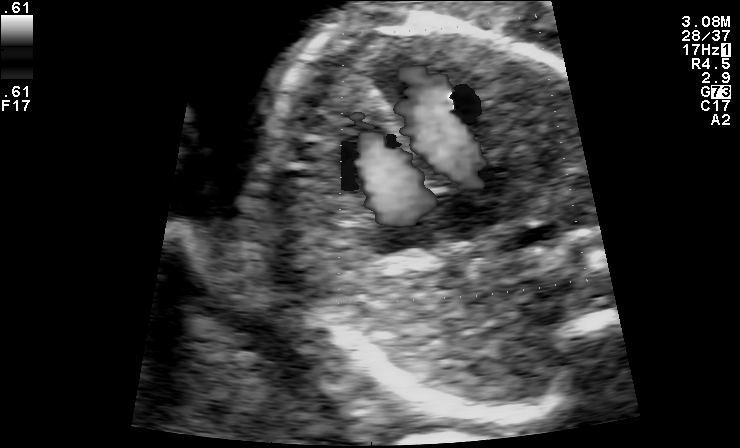
Which standard ultrasound plane is shown: fetal abdomen, fetal brain, fetal femur, fetal thorax, maternal cervix, or other? If it's fetal brain and one of the three standard brain planes (trans-thalamic, trans-cerebellum, trans-ventricular), name which.

Other